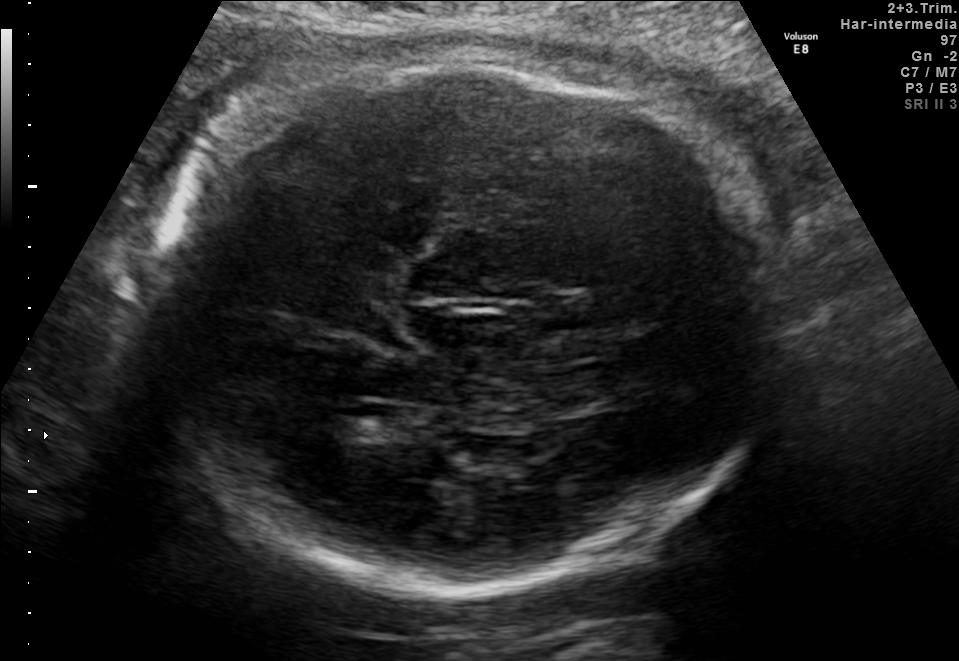
In this fetal brain, trans-thalamic plane, give the bounding box of the fetal head.

[148,63,789,588]